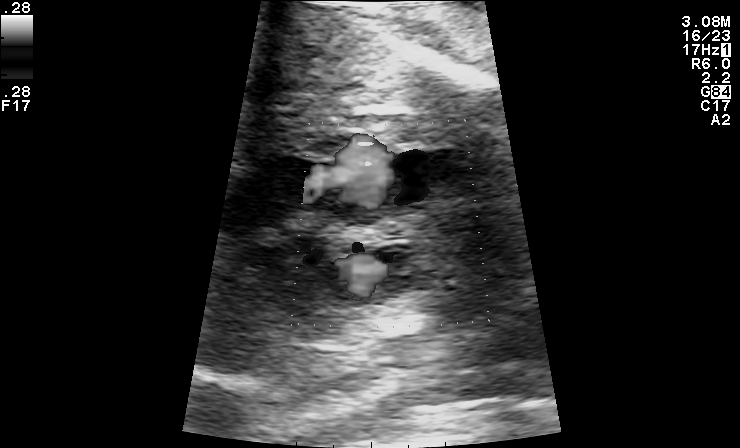
This is a 2D ultrasound frame. Does it show fetal abdomen, fetal brain, fetal femur, fetal thorax, maternal cervix, or other? If it's fetal brain and one of the three standard brain planes (trans-thalamic, trans-cerebellum, trans-ventricular), name which.

Other